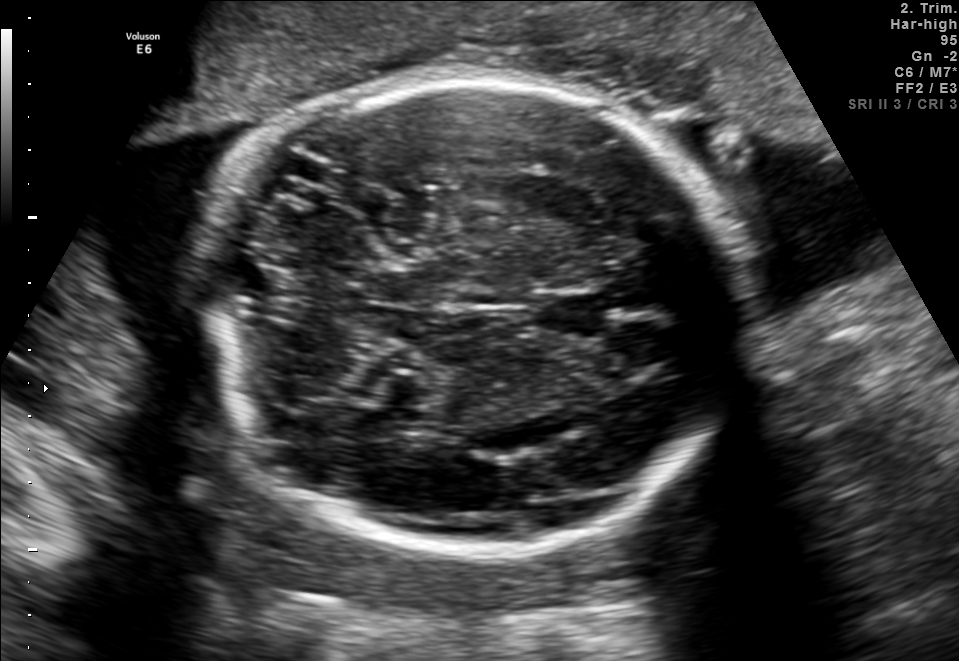
In this fetal brain, trans-cerebellum plane, give bounding boxes for the head outline, cavum septum pellucidum (CSP), and lateral ventricle (LV), where visible.

Head: [204,76,733,557]
CSP: [536,292,603,339]